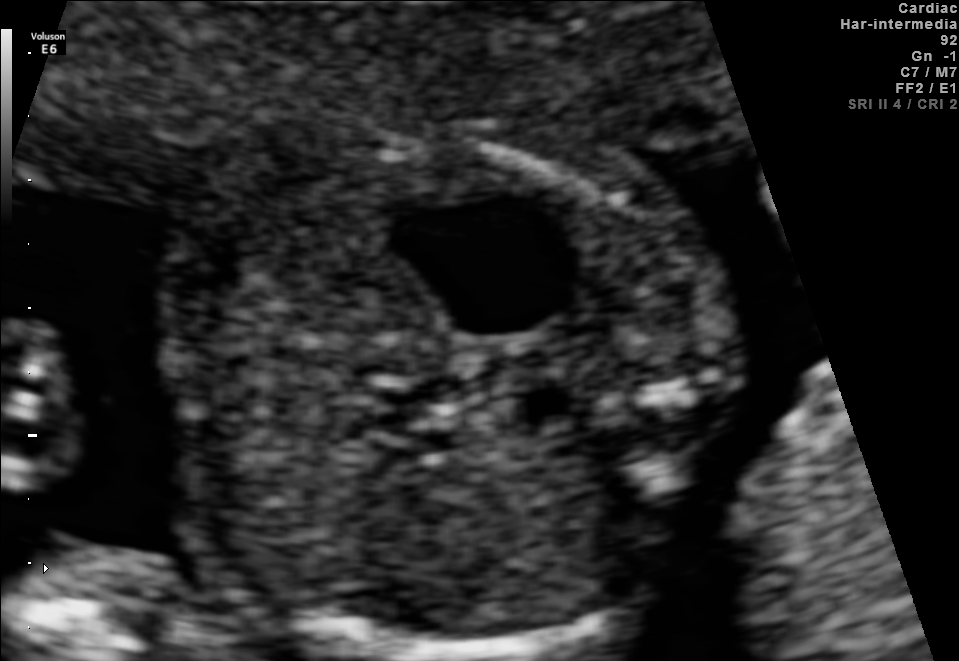
Identify the standard plane in this ultrasound image: fetal abdomen, fetal brain, fetal femur, fetal thorax, maternal cervix, or other. If it's fetal brain and one of the three standard brain planes (trans-thalamic, trans-cerebellum, trans-ventricular), name which.

Fetal abdomen